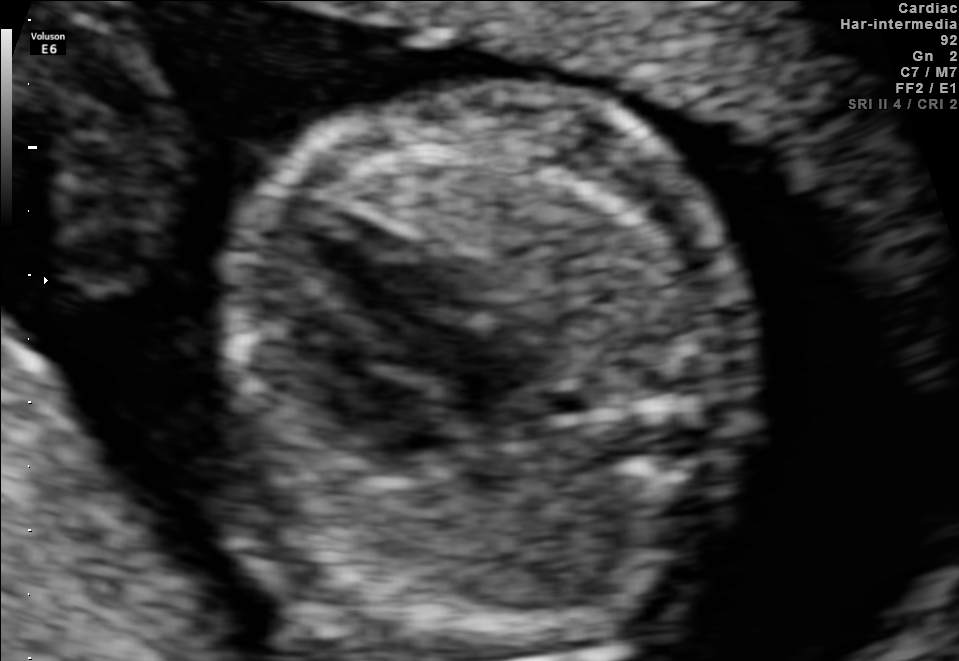
Classify this ultrasound image as one of these — fetal abdomen, fetal brain, fetal femur, fetal thorax, maternal cervix, or other. If it's fetal brain and one of the three standard brain planes (trans-thalamic, trans-cerebellum, trans-ventricular), name which.

Fetal thorax